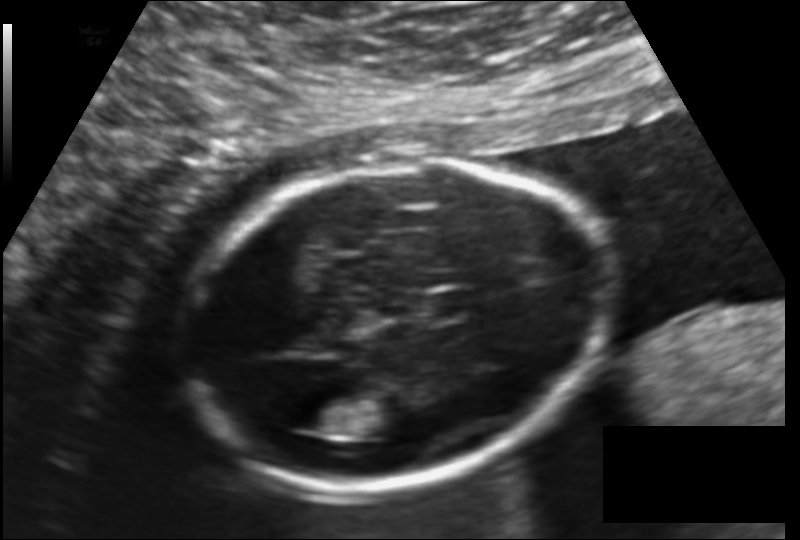
In this fetal head ultrasound, give bounding boxes for the head outline, cavum septum pellucidum (CSP), and lateral ventricle (LV), where visible. Image width: 112.0 mm.

Head: [187,158,613,484]
CSP: [424,286,478,321]
Lateral ventricle: [283,399,339,435]